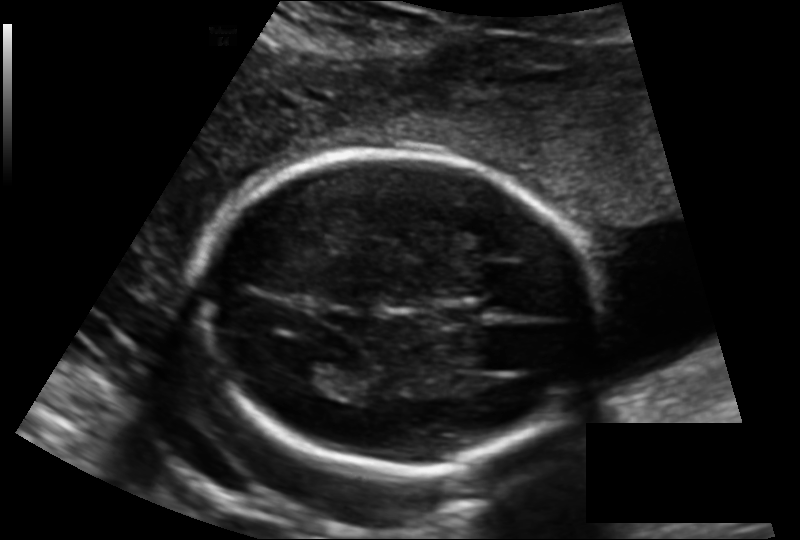
In this fetal head ultrasound, give the bounding box of the fetal head. Image width: 114.7 mm.

[202,150,596,472]